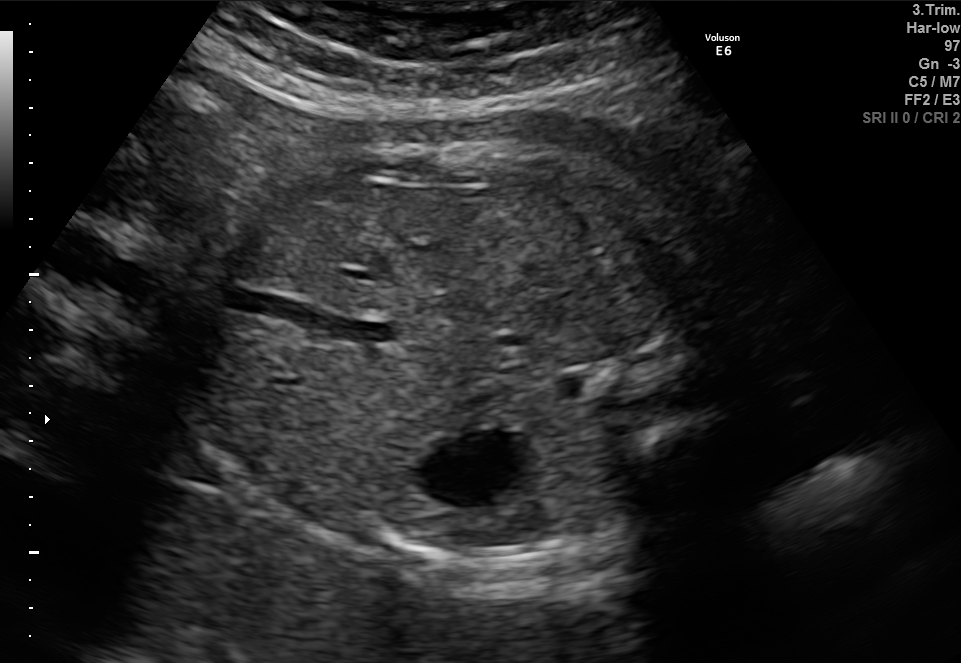
This is a 2D ultrasound frame. Does it show fetal abdomen, fetal brain, fetal femur, fetal thorax, maternal cervix, or other? If it's fetal brain and one of the three standard brain planes (trans-thalamic, trans-cerebellum, trans-ventricular), name which.

Fetal abdomen